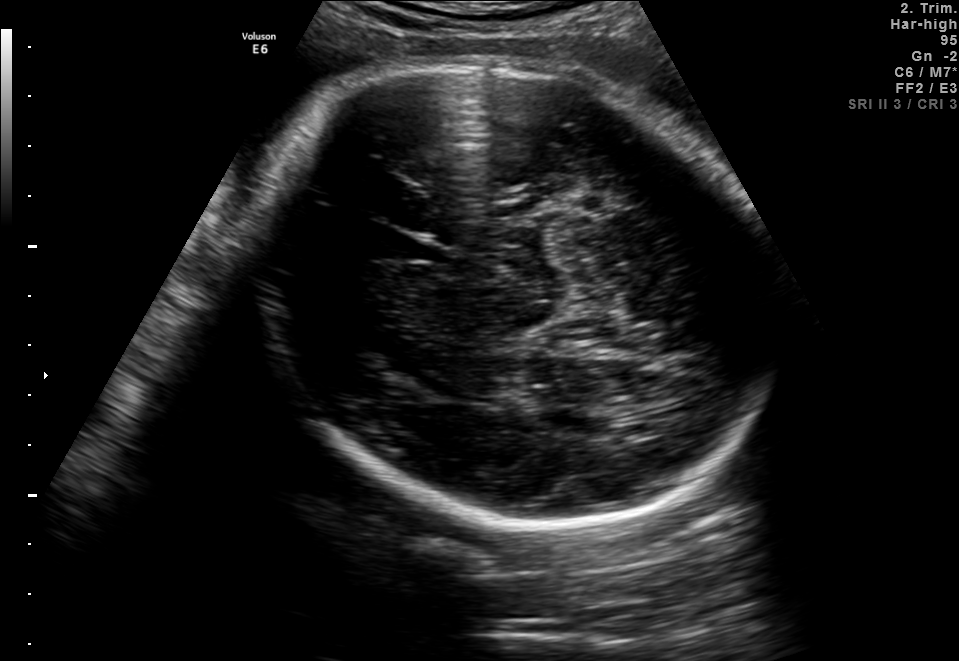
Fetal brain, trans-thalamic plane. Locate the fetal head and, if visible, the cavum septum pellucidum (CSP) and lateral ventricle (LV). Give bounding boxes as [x1,y1,x2,y2].

Head: [240,57,771,530]